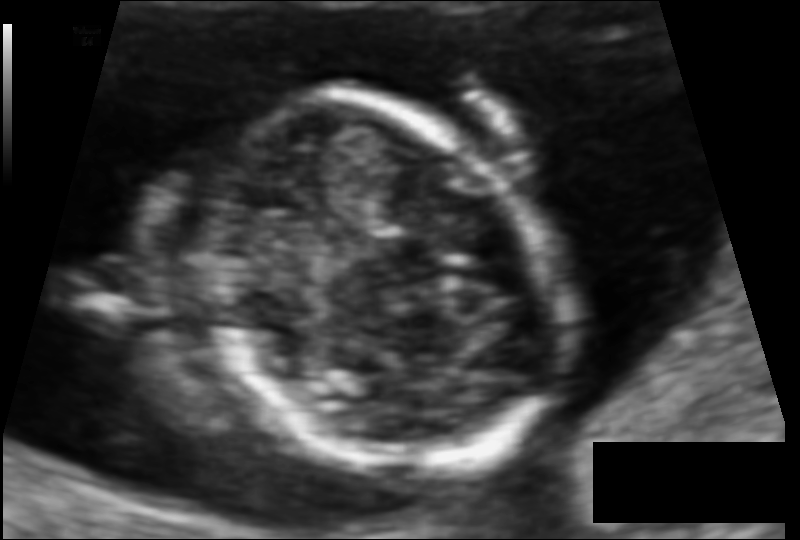
Fetal head ultrasound. Image width: 68.0 mm. Give [x1,y1,x2,y2] bounding boxes for each visible structure among: fetal head, CSP, LV.

Head: [193,99,567,471]